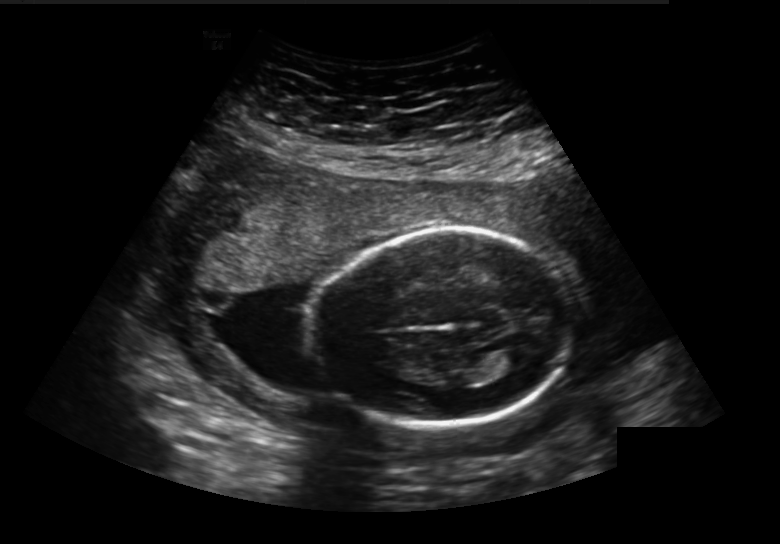
In this fetal head ultrasound, give bounding boxes for the head outline, cavum septum pellucidum (CSP), and lateral ventricle (LV), where visible. Image width: 184.0 mm.

Head: [314,230,572,428]
Lateral ventricle: [496,342,536,375]